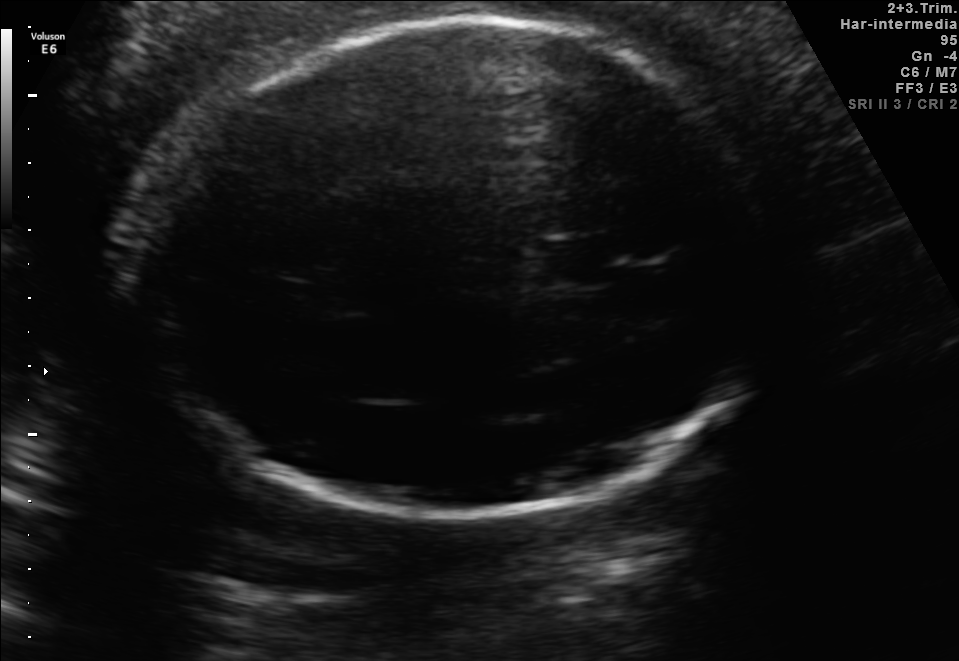
Fetal brain, trans-thalamic plane. Where is the fetal head?

Head bounding box: [137,22,762,517]